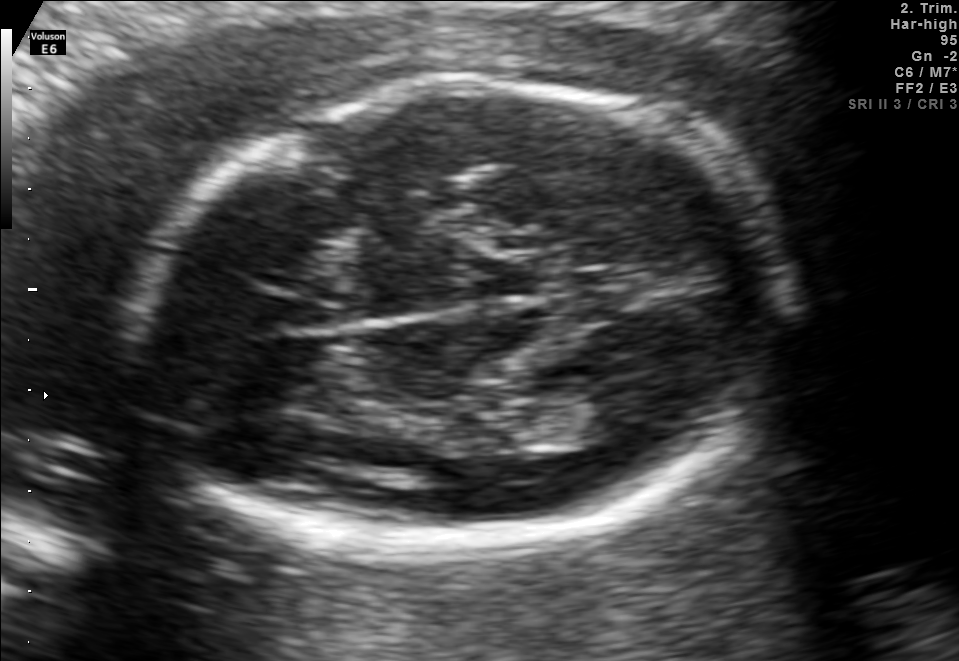
Classify this ultrasound image as one of these — fetal abdomen, fetal brain, fetal femur, fetal thorax, maternal cervix, or other. If it's fetal brain and one of the three standard brain planes (trans-thalamic, trans-cerebellum, trans-ventricular), name which.

Fetal brain (trans-thalamic plane)